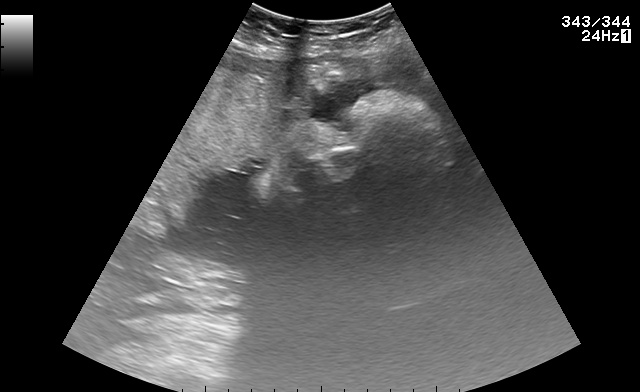
Classify this ultrasound image as one of these — fetal abdomen, fetal brain, fetal femur, fetal thorax, maternal cervix, or other. If it's fetal brain and one of the three standard brain planes (trans-thalamic, trans-cerebellum, trans-ventricular), name which.

Other